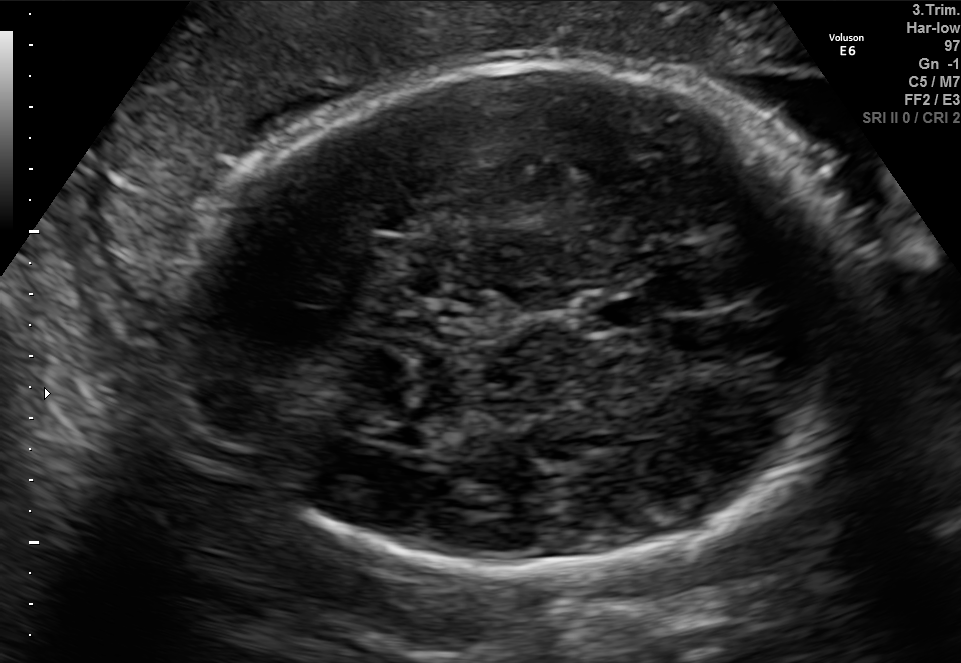
In this fetal brain, trans-thalamic plane, give the bounding box of the lateral ventricle.

[344,407,432,450]